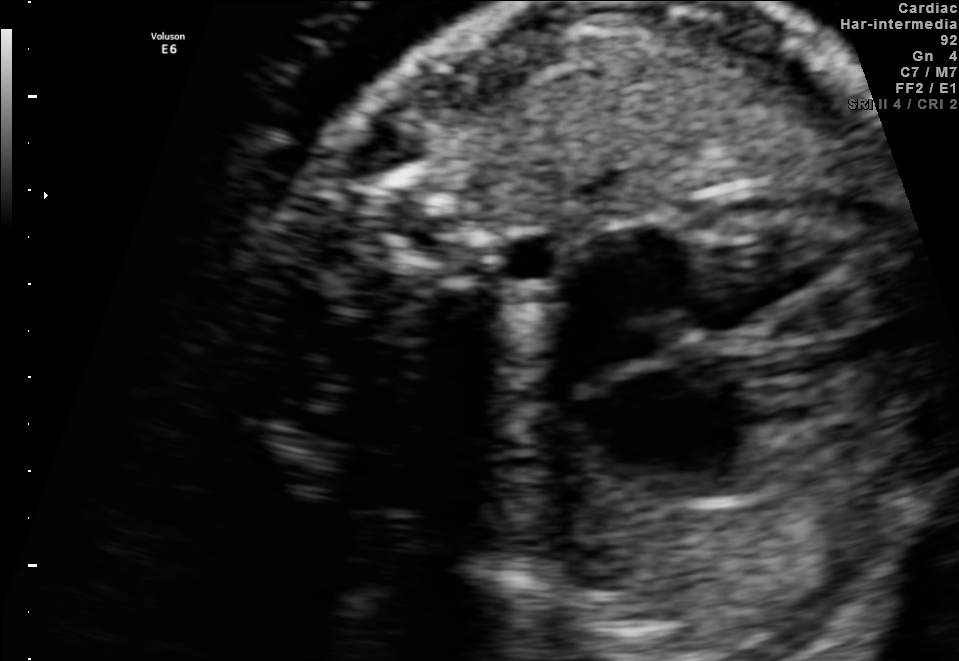
This is a 2D ultrasound frame. Does it show fetal abdomen, fetal brain, fetal femur, fetal thorax, maternal cervix, or other? If it's fetal brain and one of the three standard brain planes (trans-thalamic, trans-cerebellum, trans-ventricular), name which.

Fetal thorax